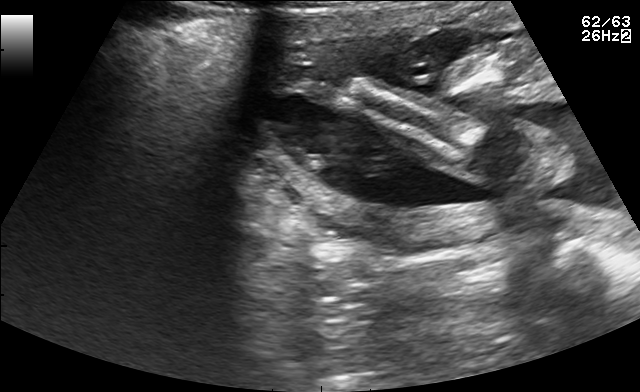
Identify the standard plane in this ultrasound image: fetal abdomen, fetal brain, fetal femur, fetal thorax, maternal cervix, or other. If it's fetal brain and one of the three standard brain planes (trans-thalamic, trans-cerebellum, trans-ventricular), name which.

Other